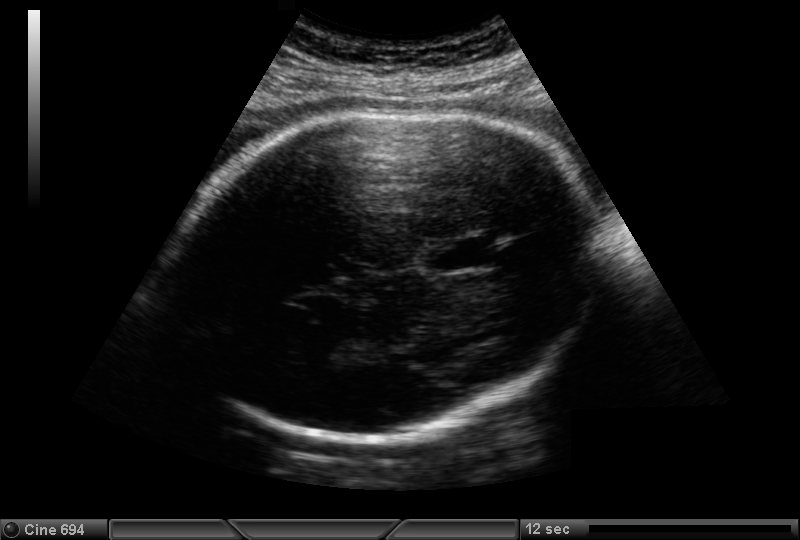
Fetal head ultrasound. Image width: 176.7 mm. Where is the fetal head?

Head bounding box: [174,110,600,438]